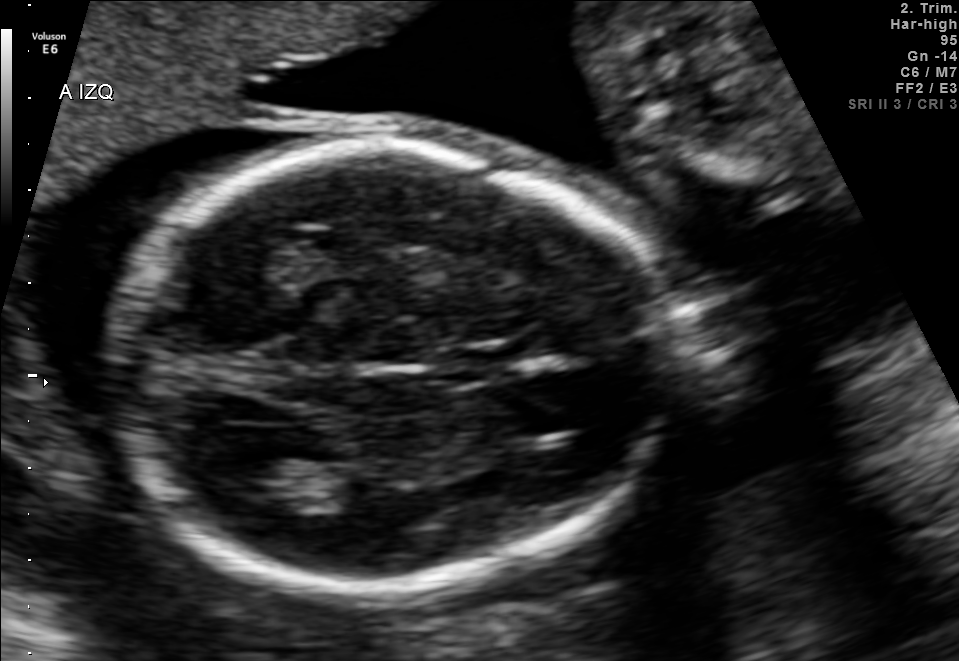
Fetal brain, trans-thalamic plane. Where is the cavum septum pellucidum?

CSP bounding box: [452,343,529,385]